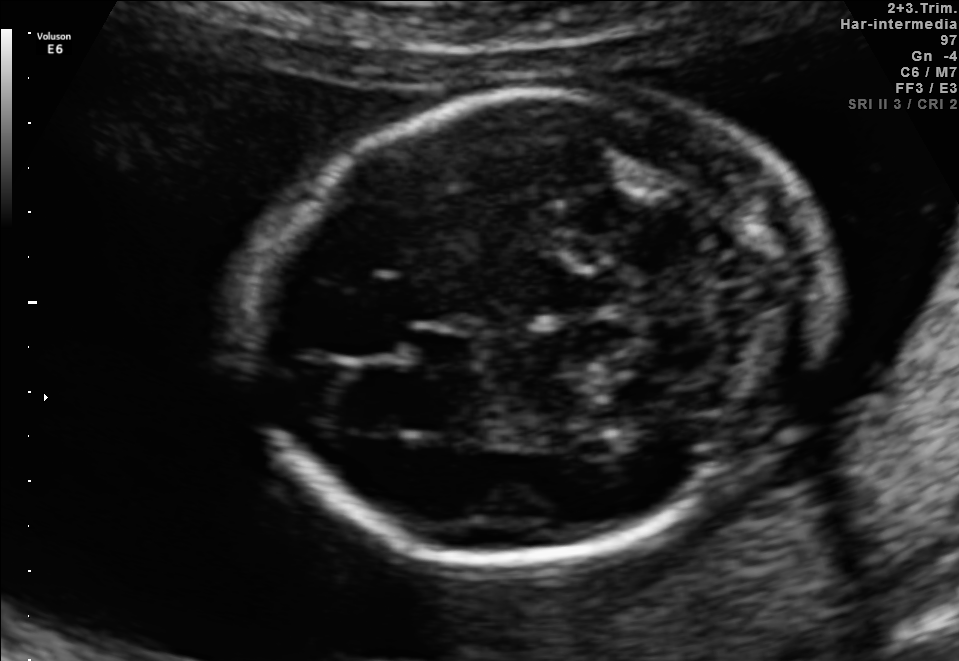
In this fetal brain, trans-cerebellum plane, give the bounding box of the cavum septum pellucidum.

[410,324,478,371]